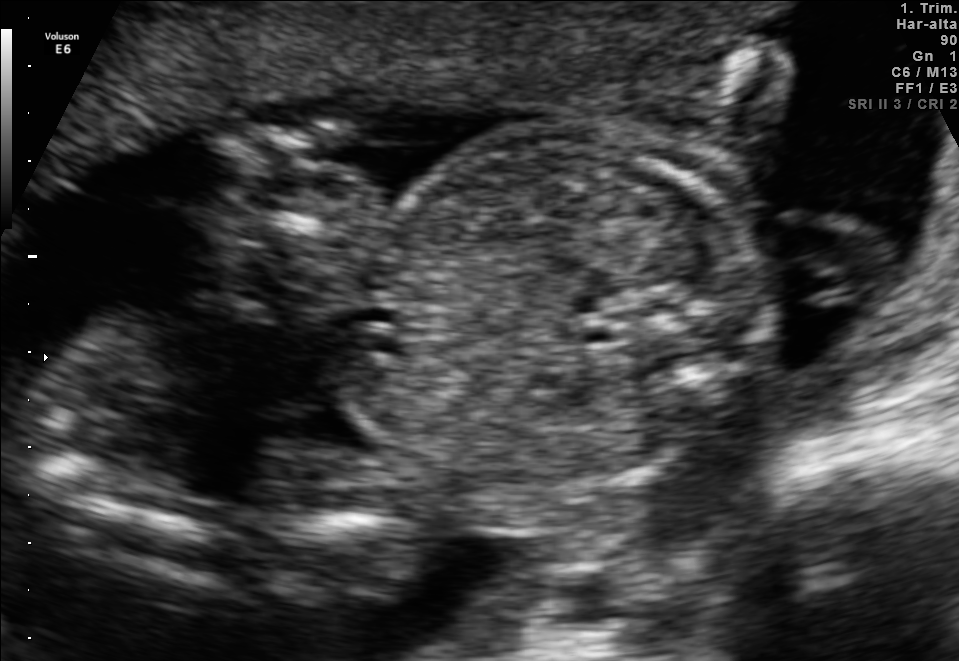
Which standard ultrasound plane is shown: fetal abdomen, fetal brain, fetal femur, fetal thorax, maternal cervix, or other? If it's fetal brain and one of the three standard brain planes (trans-thalamic, trans-cerebellum, trans-ventricular), name which.

Other